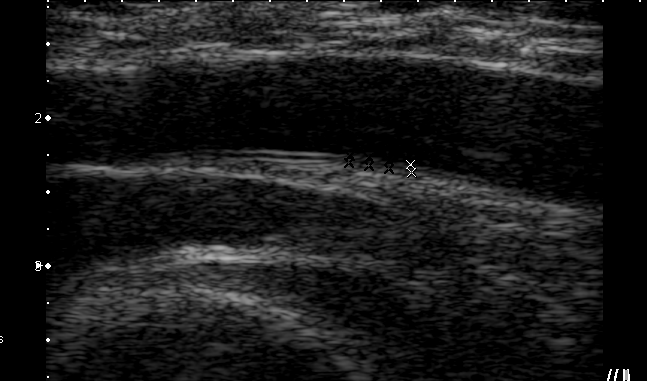
This is a 2D ultrasound frame. Does it show fetal abdomen, fetal brain, fetal femur, fetal thorax, maternal cervix, or other? If it's fetal brain and one of the three standard brain planes (trans-thalamic, trans-cerebellum, trans-ventricular), name which.

Other